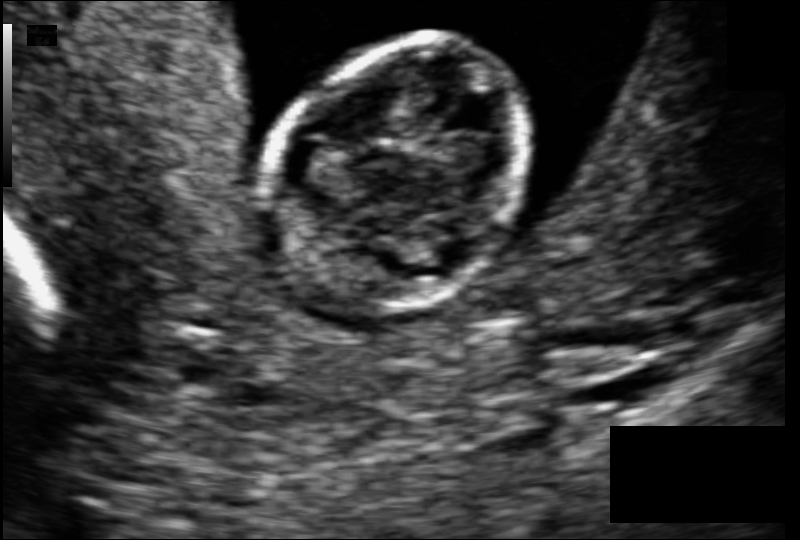
In this fetal head ultrasound, give bounding boxes for the head outline, cavum septum pellucidum (CSP), and lateral ventricle (LV), where visible. Image width: 63.6 mm.

Head: [266,41,532,315]